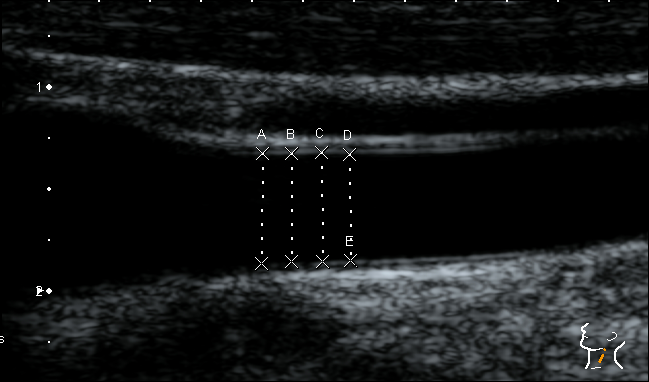
Identify the standard plane in this ultrasound image: fetal abdomen, fetal brain, fetal femur, fetal thorax, maternal cervix, or other. If it's fetal brain and one of the three standard brain planes (trans-thalamic, trans-cerebellum, trans-ventricular), name which.

Other